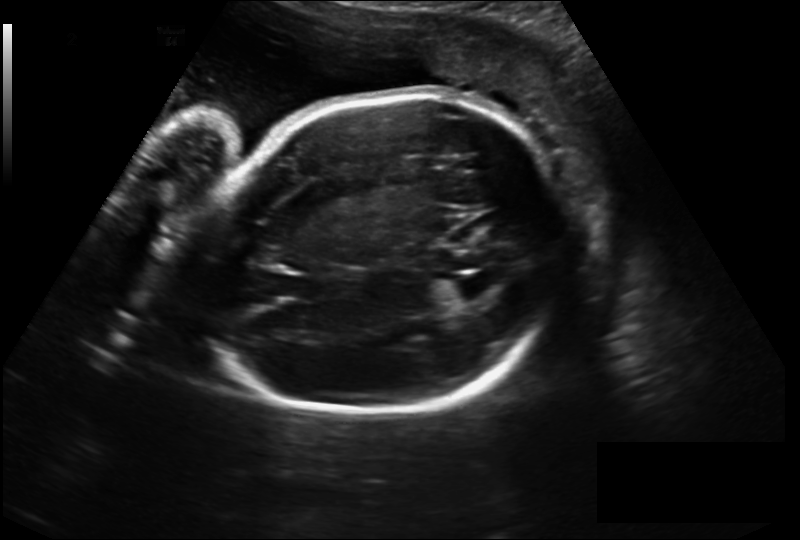
In this fetal head ultrasound, give bounding boxes for the head outline, cavum septum pellucidum (CSP), and lateral ventricle (LV), where visible. Image width: 184.2 mm.

Head: [194,97,566,417]
Lateral ventricle: [449,267,501,306]